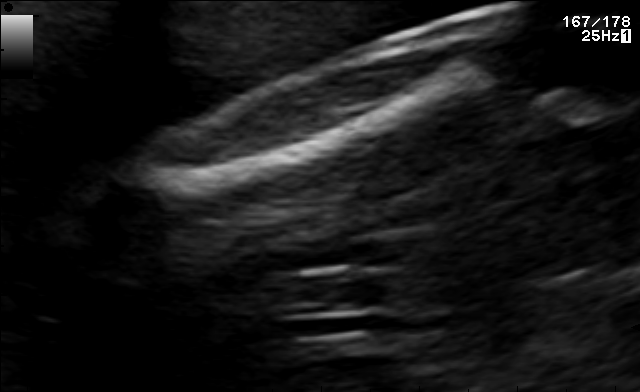
Identify the standard plane in this ultrasound image: fetal abdomen, fetal brain, fetal femur, fetal thorax, maternal cervix, or other. If it's fetal brain and one of the three standard brain planes (trans-thalamic, trans-cerebellum, trans-ventricular), name which.

Fetal femur